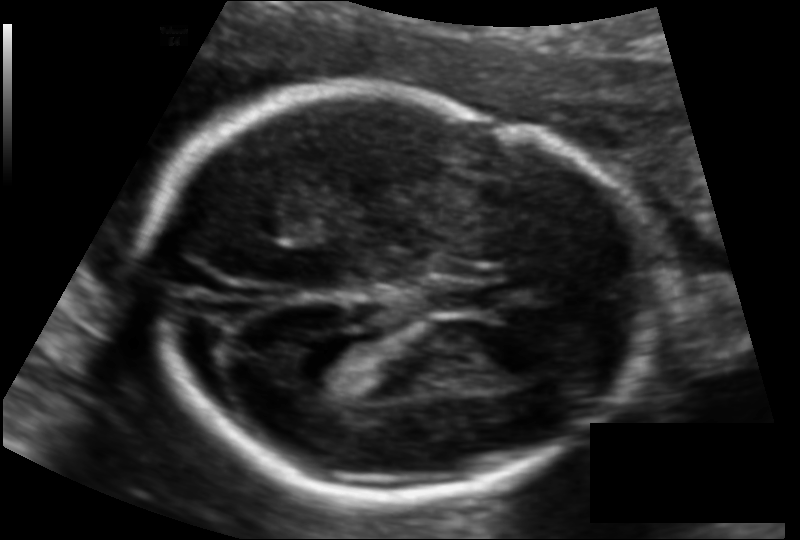
In this fetal head ultrasound, give bounding boxes for the head outline, cavum septum pellucidum (CSP), and lateral ventricle (LV), where visible. Image width: 93.9 mm.

Head: [136,94,642,495]
CSP: [429,278,500,315]
Lateral ventricle: [284,325,372,396]